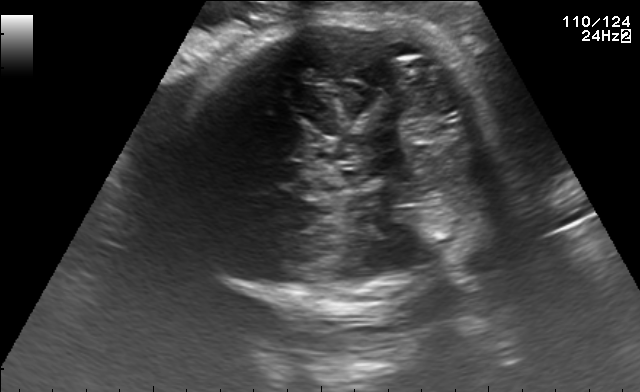
Fetal brain, trans-thalamic plane. Locate the fetal head and, if visible, the cavum septum pellucidum (CSP) and lateral ventricle (LV). Give bounding boxes as [x1,y1,x2,y2].

Head: [172,17,495,305]